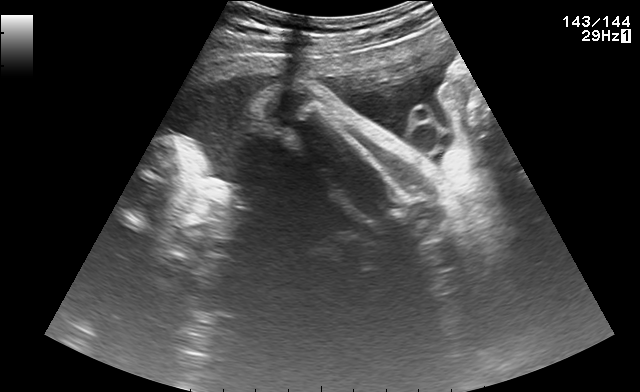
Which standard ultrasound plane is shown: fetal abdomen, fetal brain, fetal femur, fetal thorax, maternal cervix, or other? If it's fetal brain and one of the three standard brain planes (trans-thalamic, trans-cerebellum, trans-ventricular), name which.

Other